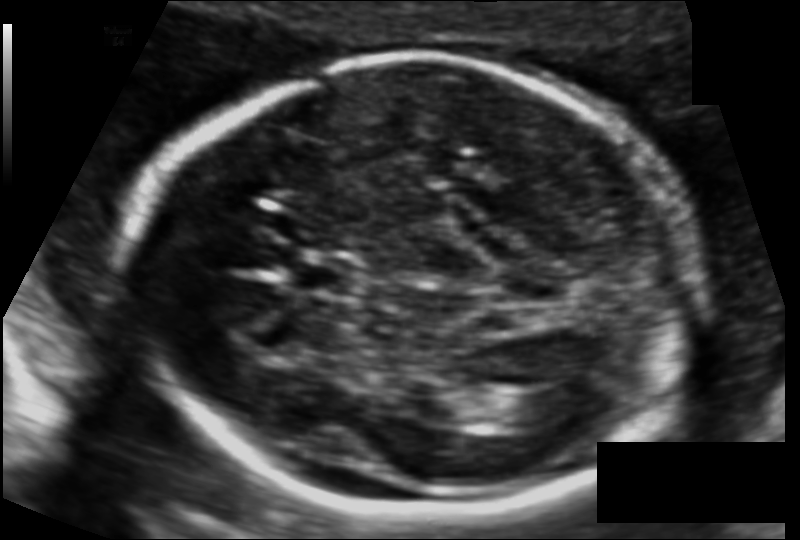
Estimate the fetal head circumference from this 2D ultrasound. Image width: 89.5 mm.

Head circumference: 184.1 mm.